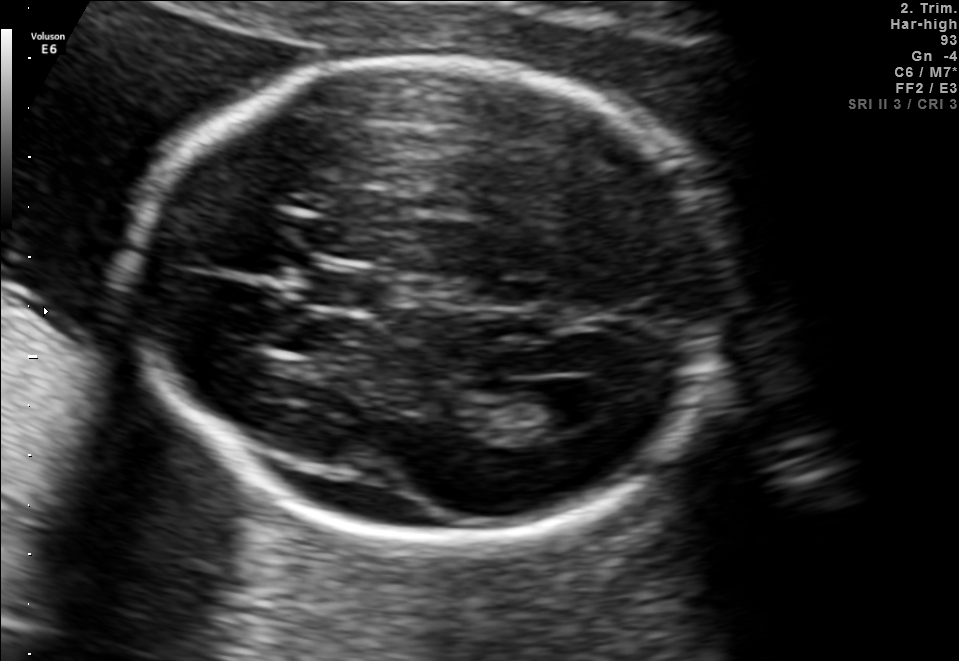
In this fetal brain, trans-ventricular plane, give bounding boxes for the head outline, cavum septum pellucidum (CSP), and lateral ventricle (LV), where visible.

Head: [122,50,739,553]
CSP: [299,267,377,311]
Lateral ventricle: [542,376,621,430]